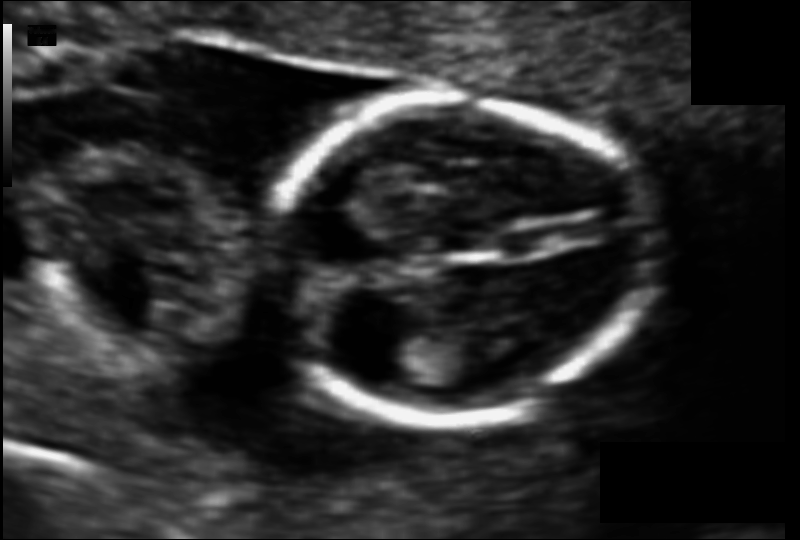
In this fetal head ultrasound, give the bounding box of the lateral ventricle. Image width: 66.6 mm.

[367,330,432,380]